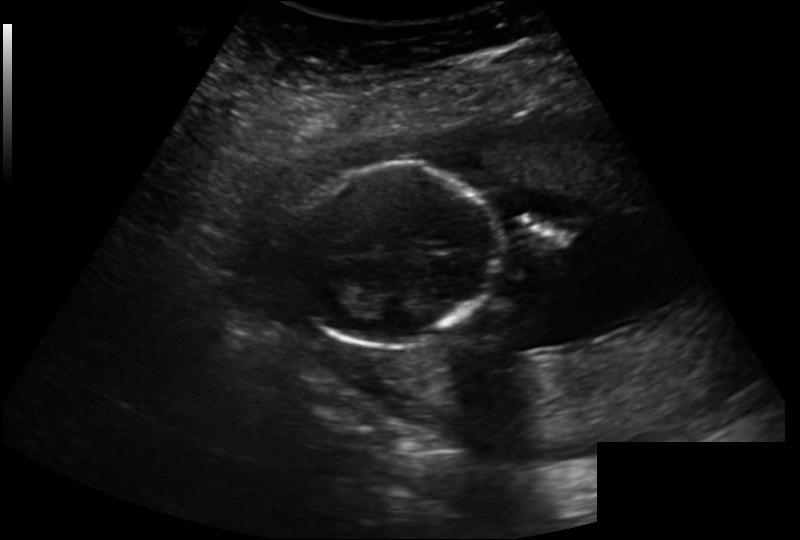
Estimate the fetal head circumference from this 2D ultrasound. Image width: 161.6 mm.

Head circumference: 134.0 mm.